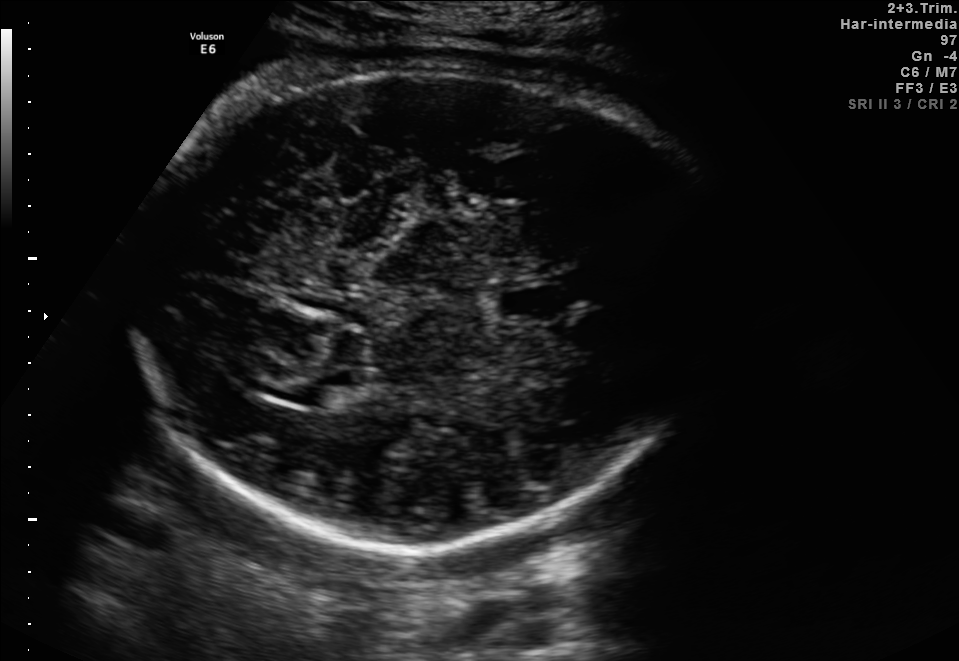
Fetal brain, trans-thalamic plane. Locate the lateral ventricle.

Lateral ventricle: [257,360,353,415]